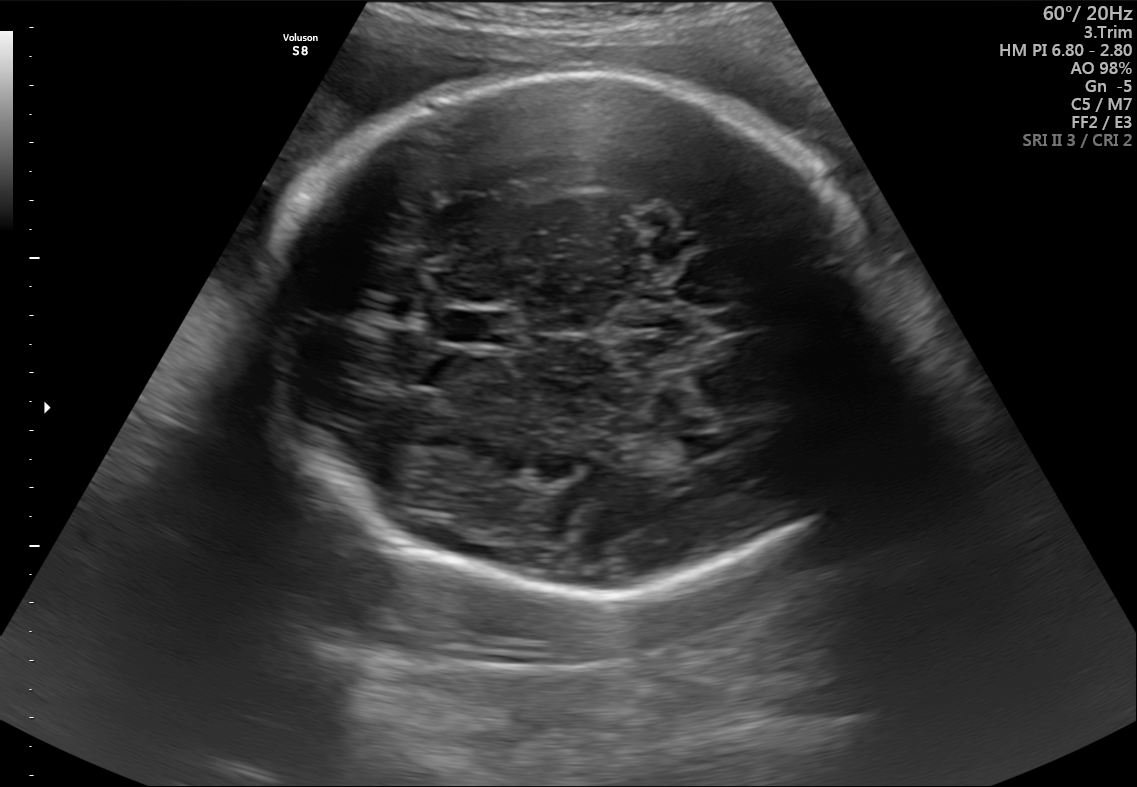
In this fetal brain, trans-thalamic plane, give bounding boxes for the head outline, cavum septum pellucidum (CSP), and lateral ventricle (LV), where visible.

Head: [269,71,903,599]
CSP: [445,310,515,345]
Lateral ventricle: [669,433,710,463]